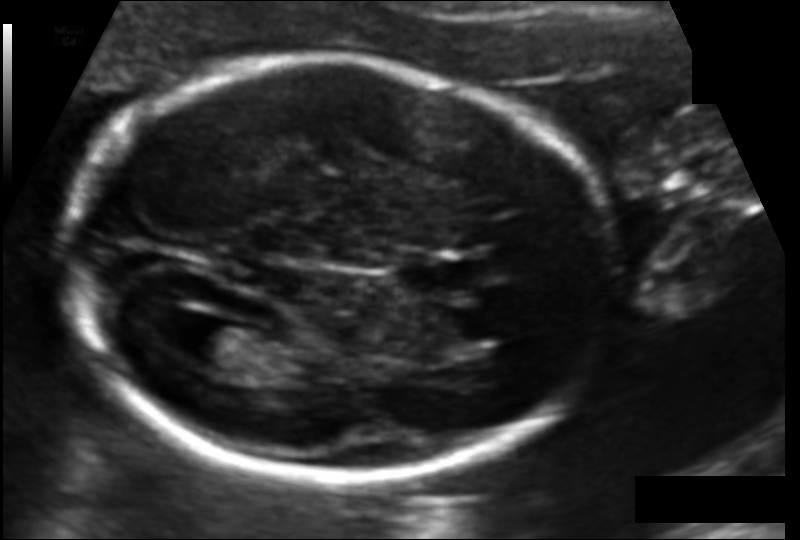
From this fetal ultrasound, estimate the head circumference (image width 91.0 mm).

Head circumference: 177.8 mm.